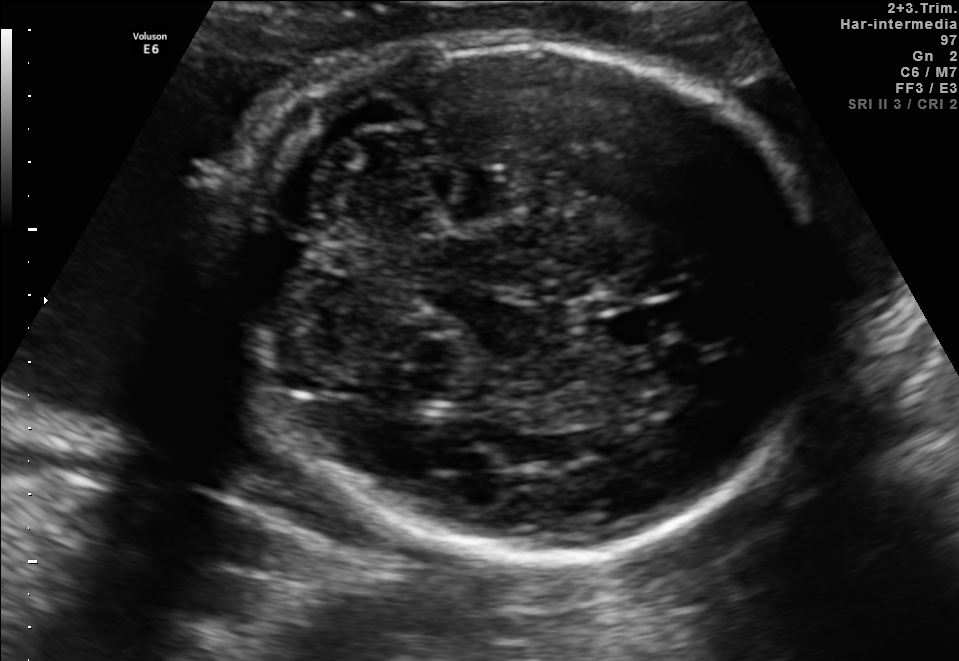
Fetal brain, trans-cerebellum plane. Locate the fetal head and, if visible, the cavum septum pellucidum (CSP) and lateral ventricle (LV). Give bounding boxes as [x1,y1,x2,y2].

Head: [216,39,817,554]